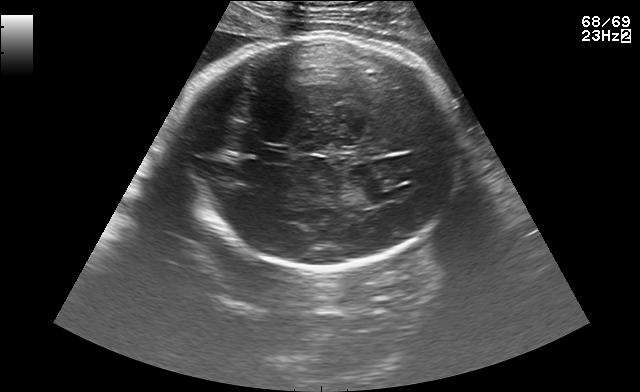
Fetal brain, trans-thalamic plane. Locate the cavum septum pellucidum.

CSP: [262,150,290,164]